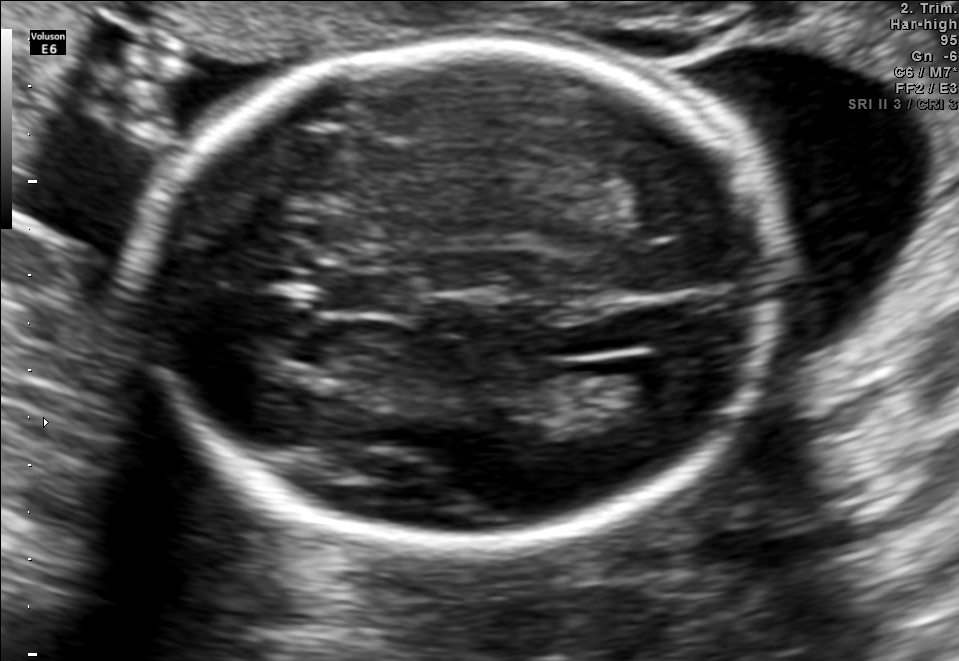
Fetal brain, trans-ventricular plane. Locate the fetal head.

Head: [127,35,798,562]